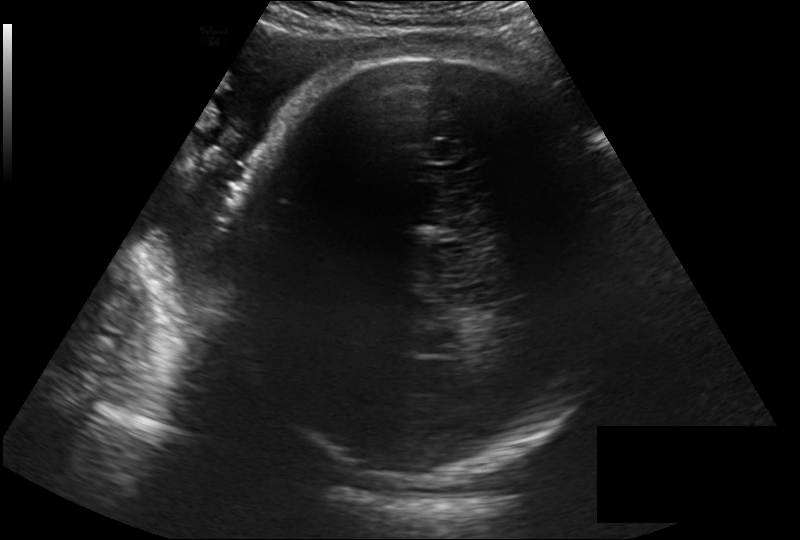
Fetal head ultrasound. Image width: 206.0 mm. Give [x1,y1,x2,y2] bounding boxes for each visible structure among: fetal head, CSP, LV.

Head: [224,54,625,483]